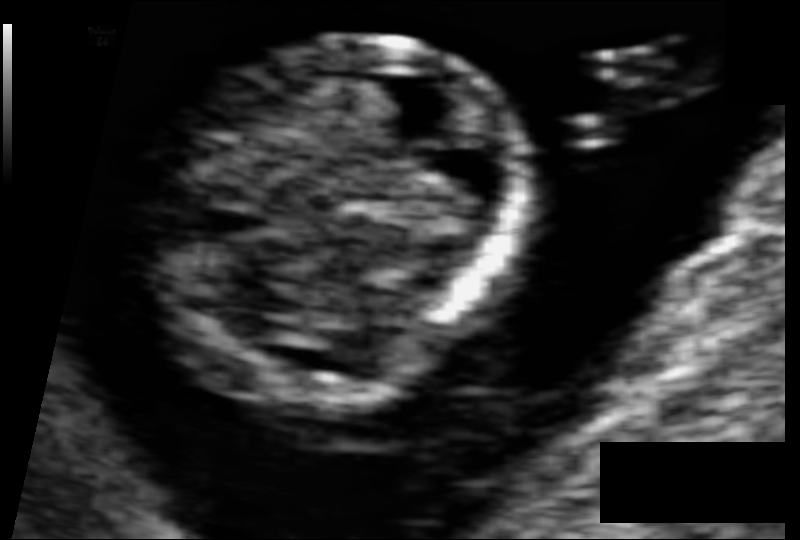
What is the fetal head circumference? Image width is 43.4 mm.

64.3 mm